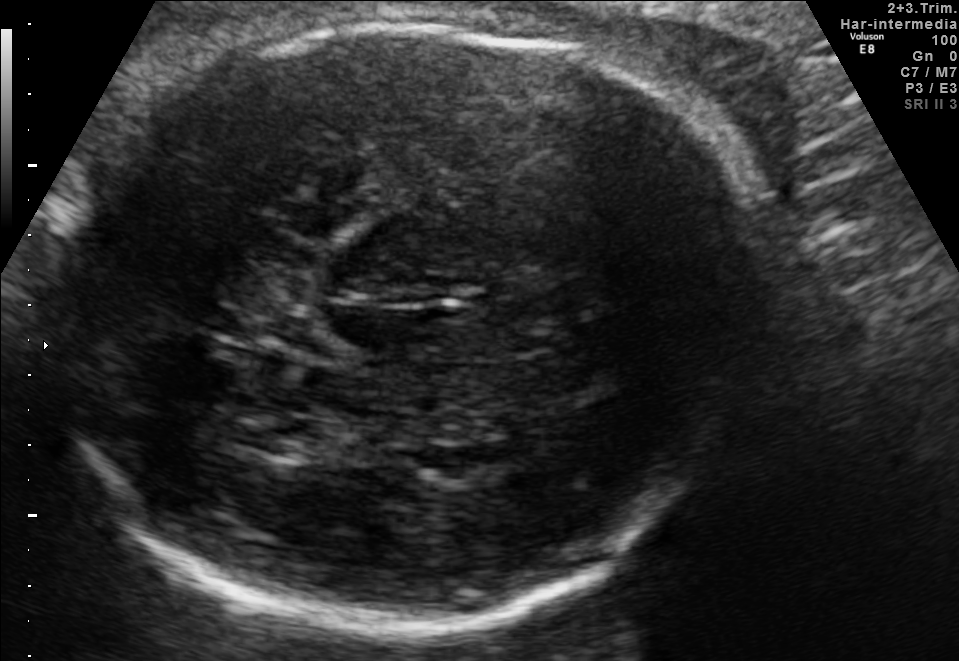
In this fetal brain, trans-thalamic plane, give the bounding box of the lateral ventricle.

[238,404,327,464]